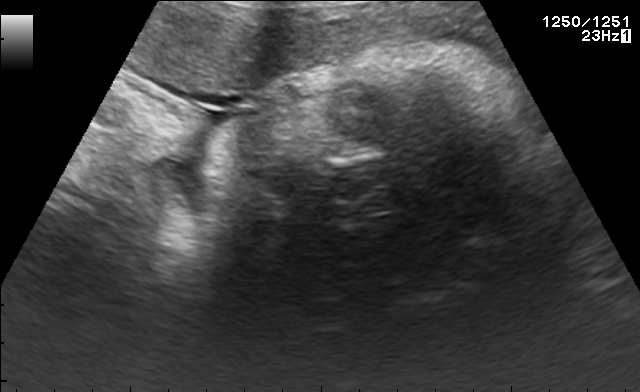
Classify this ultrasound image as one of these — fetal abdomen, fetal brain, fetal femur, fetal thorax, maternal cervix, or other. If it's fetal brain and one of the three standard brain planes (trans-thalamic, trans-cerebellum, trans-ventricular), name which.

Other